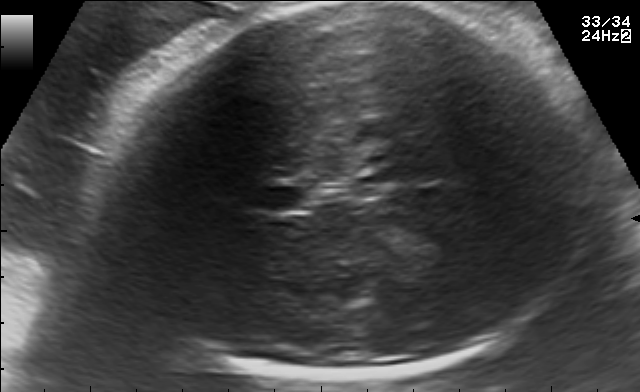
Fetal brain, trans-thalamic plane. Give [x1,y1,x2,y2] bounding boxes for each visible structure among: fetal head, CSP, LV.

Head: [106,3,589,381]
CSP: [256,187,303,211]